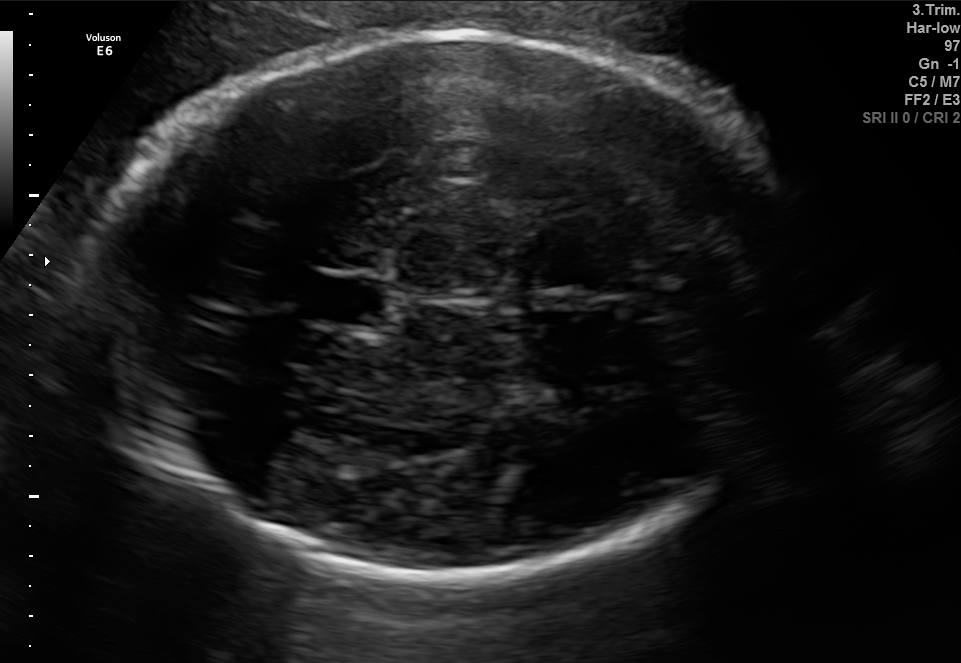
In this fetal brain, trans-thalamic plane, give bounding boxes for the head outline, cavum septum pellucidum (CSP), and lateral ventricle (LV), where visible.

Head: [91,34,810,577]
CSP: [307,275,383,326]